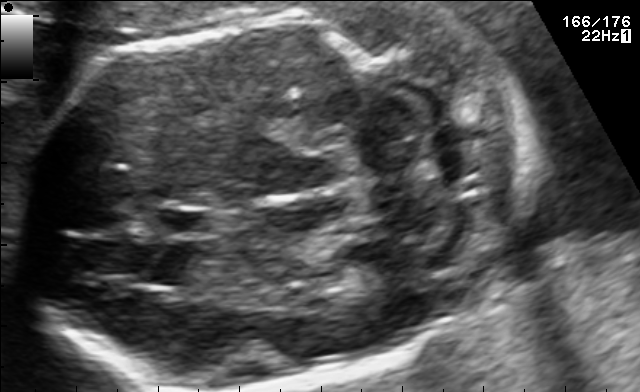
Fetal brain, trans-cerebellum plane. Where is the fetal head?

Head bounding box: [18,5,539,388]